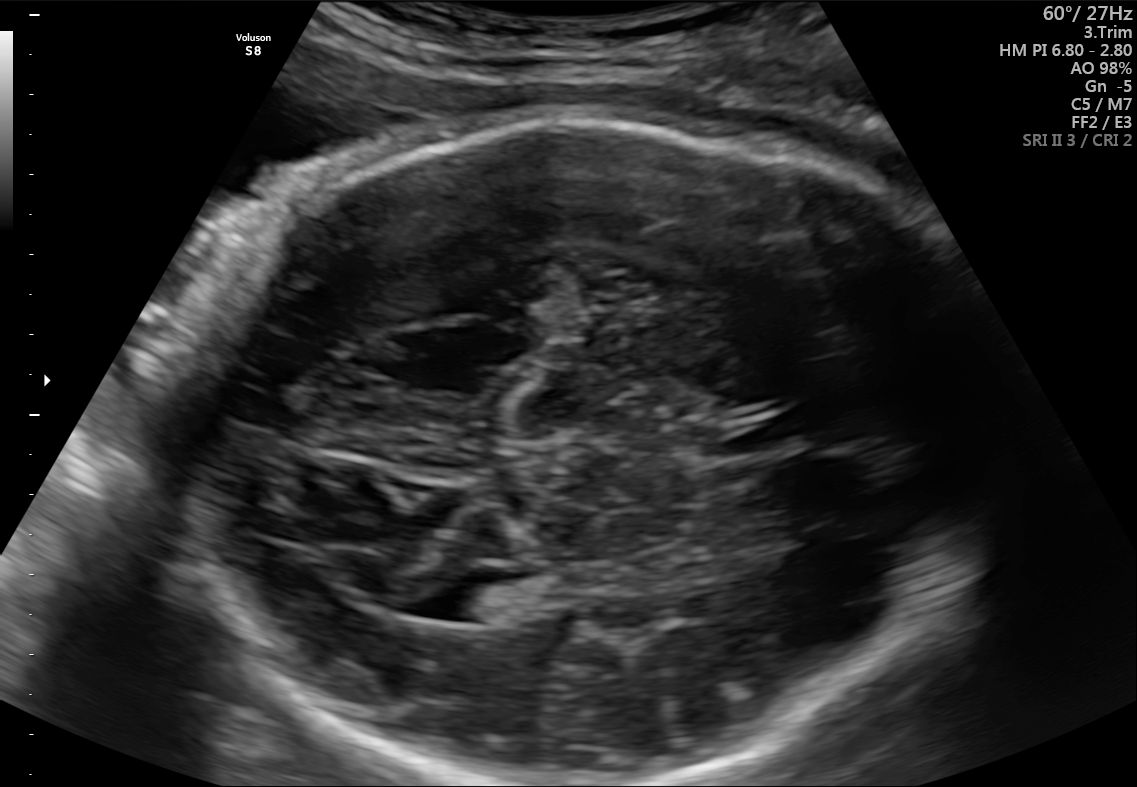
Fetal brain, trans-thalamic plane. Where is the fetal head?

Head bounding box: [177,119,1010,785]